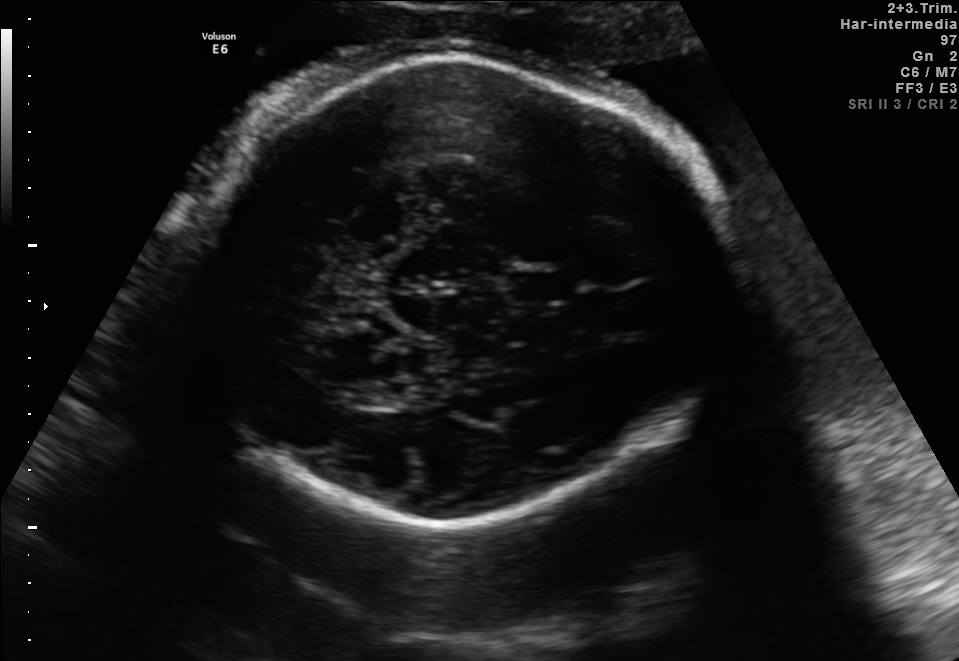
Fetal brain, trans-thalamic plane. Locate the lateral ventricle.

Lateral ventricle: [350,383,408,409]